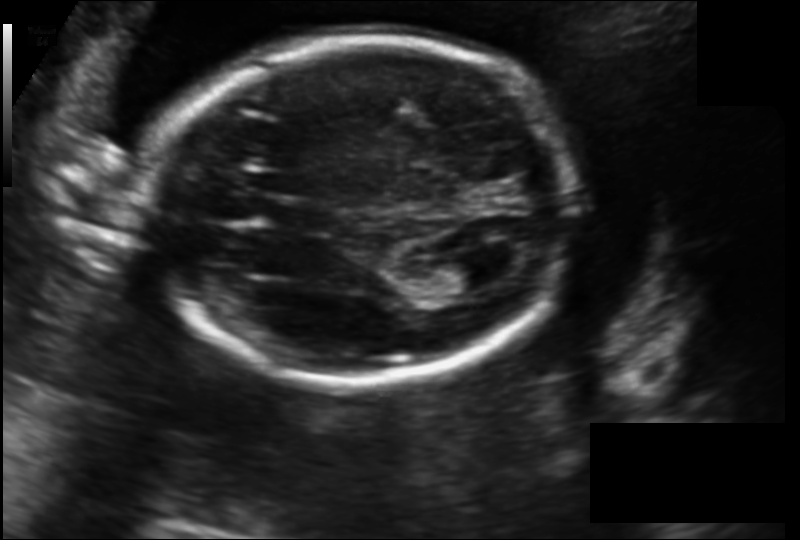
What is the fetal head circumference? Image width is 121.4 mm.

189.9 mm